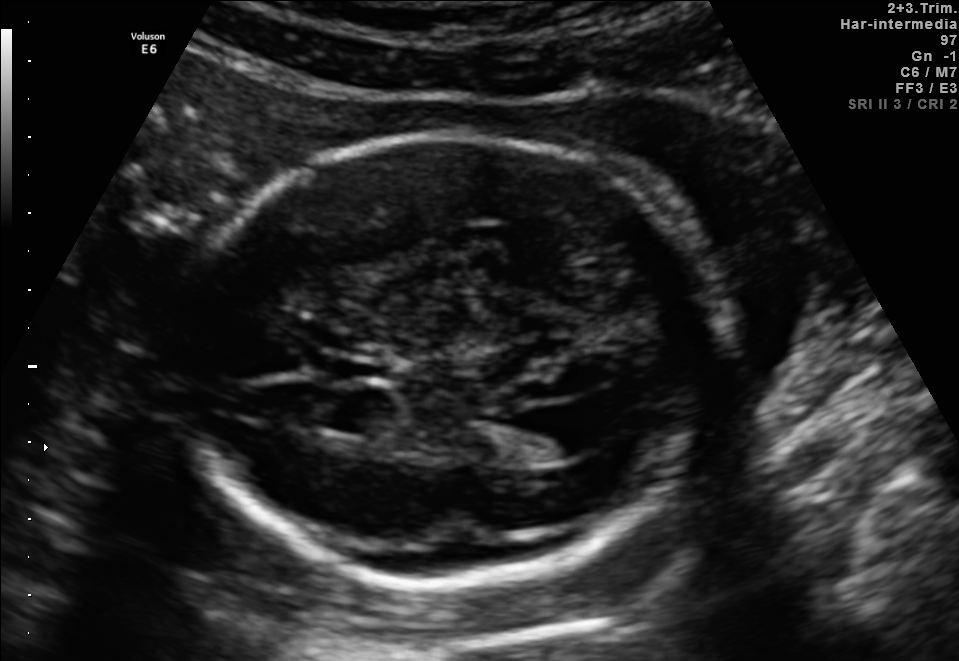
Fetal brain, trans-ventricular plane. Give [x1,y1,x2,y2] bounding boxes for each visible structure among: fetal head, CSP, LV.

Head: [162,127,747,598]
CSP: [325,359,389,379]
Lateral ventricle: [524,394,619,464]